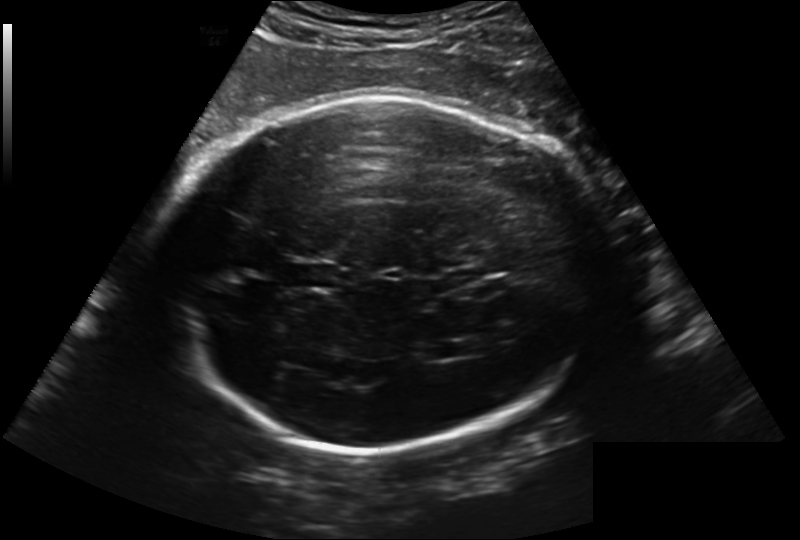
In this fetal head ultrasound, give the bounding box of the fetal head. Image width: 192.7 mm.

[166,96,614,450]